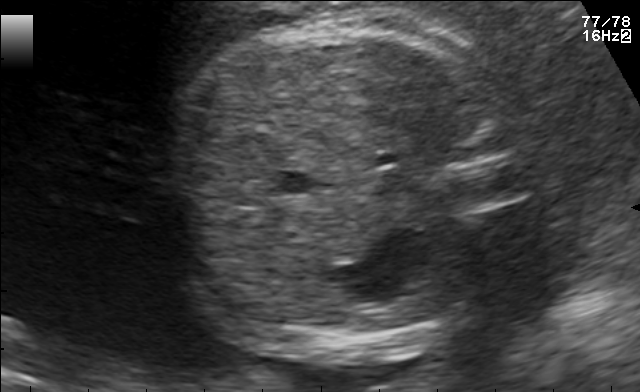
This is a 2D ultrasound frame. Does it show fetal abdomen, fetal brain, fetal femur, fetal thorax, maternal cervix, or other? If it's fetal brain and one of the three standard brain planes (trans-thalamic, trans-cerebellum, trans-ventricular), name which.

Fetal abdomen